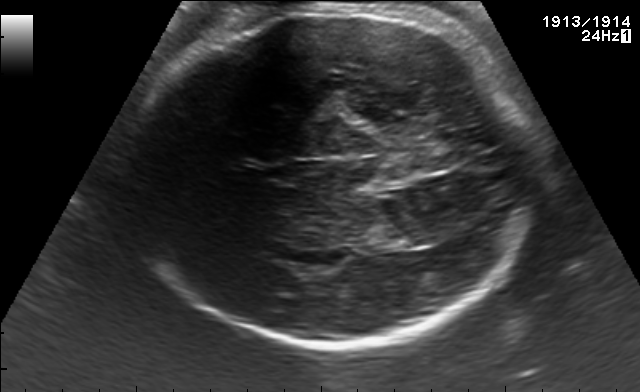
In this fetal brain, trans-thalamic plane, give bounding boxes for the head outline, cavum septum pellucidum (CSP), and lateral ventricle (LV), where visible.

Head: [120,13,527,349]